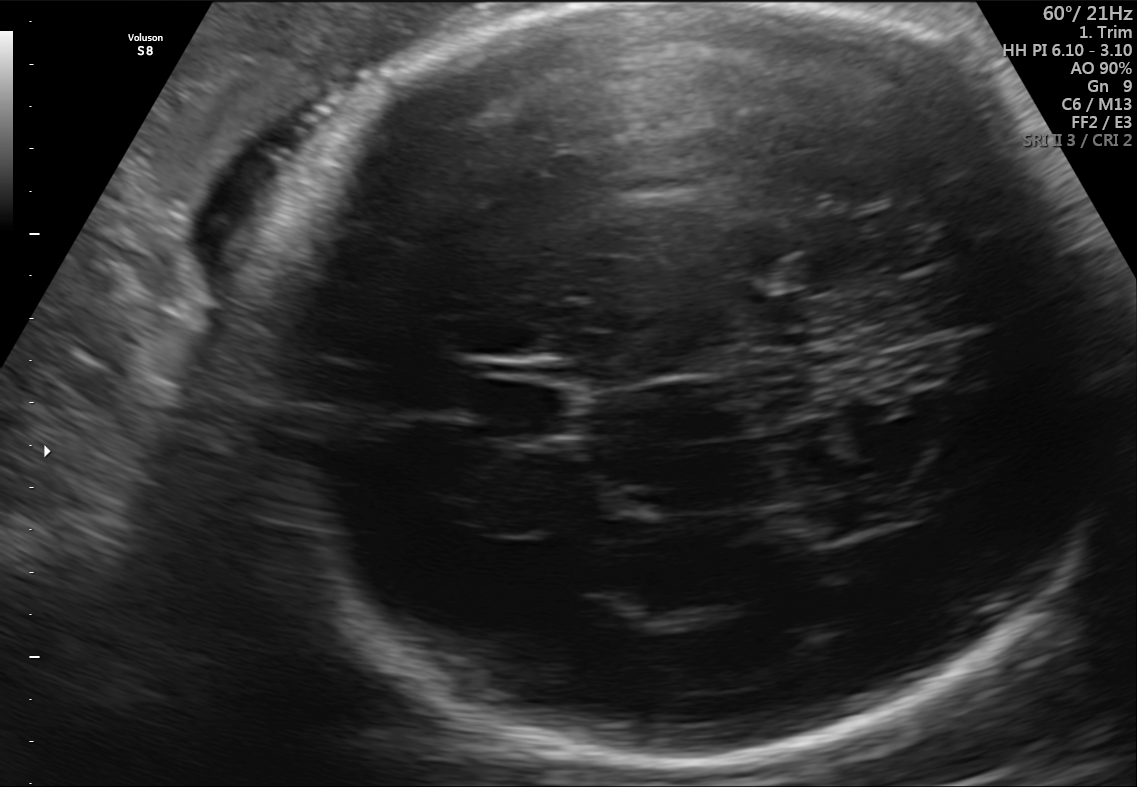
In this fetal brain, trans-thalamic plane, give the bounding box of the cavum septum pellucidum.

[486,383,581,436]